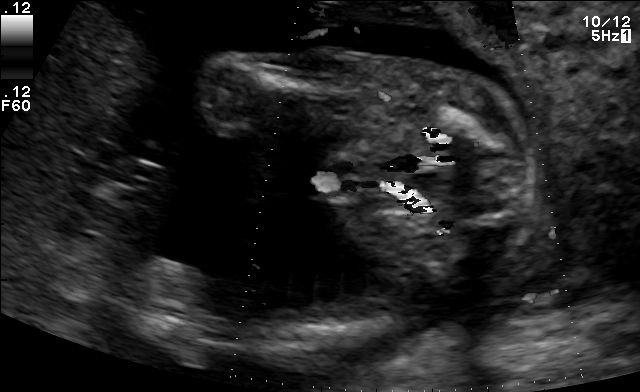
This is a 2D ultrasound frame. Does it show fetal abdomen, fetal brain, fetal femur, fetal thorax, maternal cervix, or other? If it's fetal brain and one of the three standard brain planes (trans-thalamic, trans-cerebellum, trans-ventricular), name which.

Other